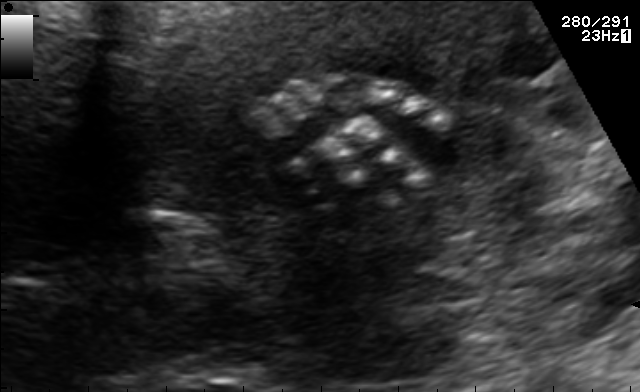
This is a 2D ultrasound frame. Does it show fetal abdomen, fetal brain, fetal femur, fetal thorax, maternal cervix, or other? If it's fetal brain and one of the three standard brain planes (trans-thalamic, trans-cerebellum, trans-ventricular), name which.

Other